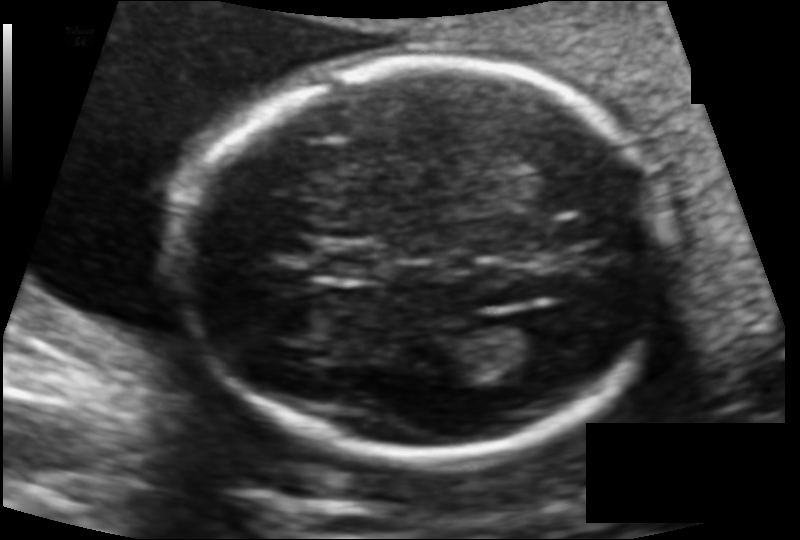
Fetal head ultrasound. Image width: 91.4 mm. Where is the lateral ventricle?

Lateral ventricle bounding box: [478,312,564,376]